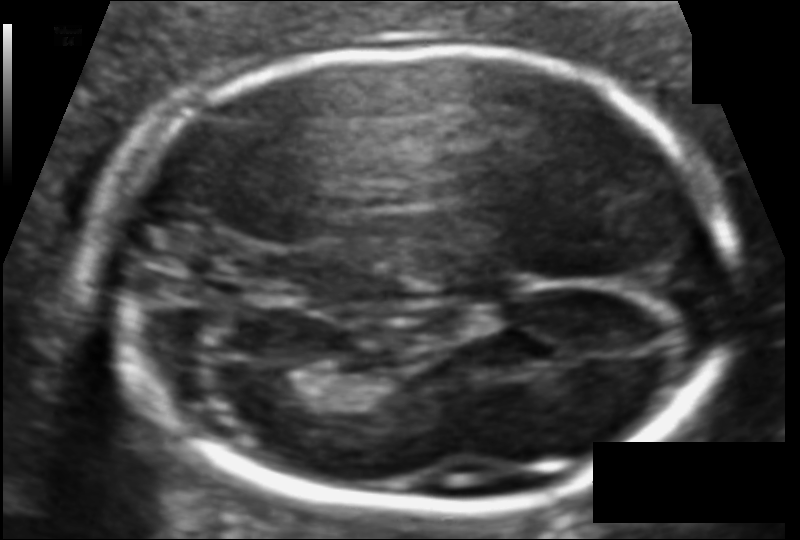
Measure the fetal head circumference shown in this ultrasound image. Image width: 76.5 mm.

Head circumference: 170.9 mm.